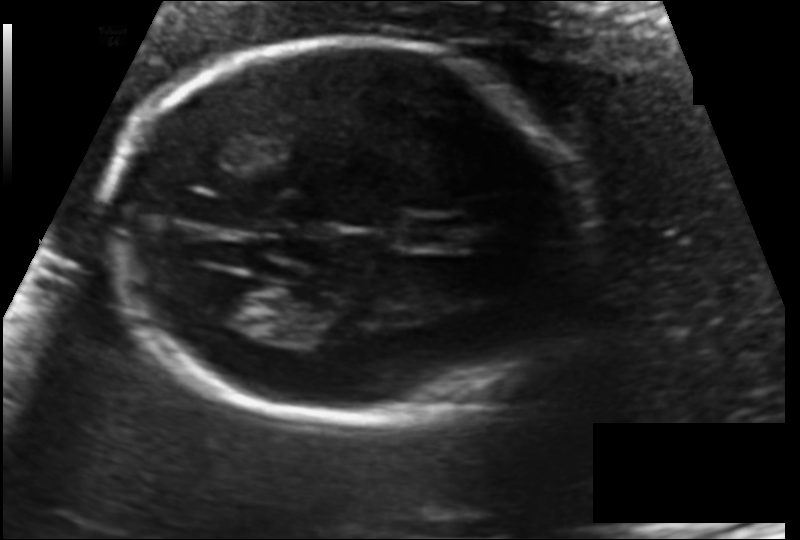
From this fetal ultrasound, estimate the head circumference (image width 97.9 mm).

Head circumference: 170.2 mm.